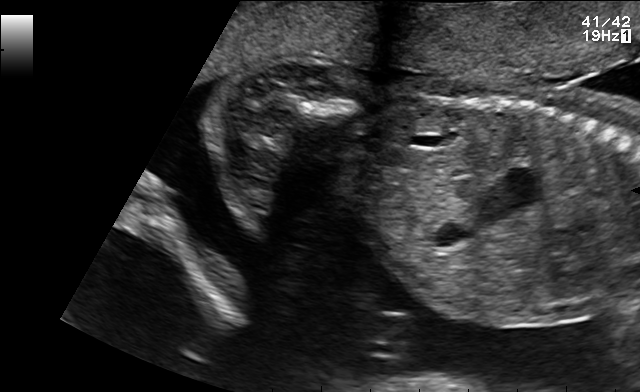
Classify this ultrasound image as one of these — fetal abdomen, fetal brain, fetal femur, fetal thorax, maternal cervix, or other. If it's fetal brain and one of the three standard brain planes (trans-thalamic, trans-cerebellum, trans-ventricular), name which.

Other